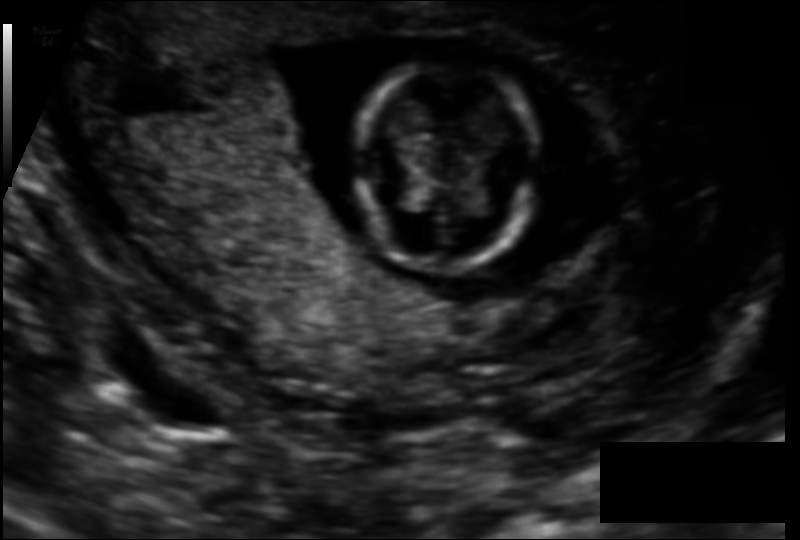
Measure the fetal head circumference shown in this ultrasound image. Image width: 88.1 mm.

Head circumference: 69.7 mm.